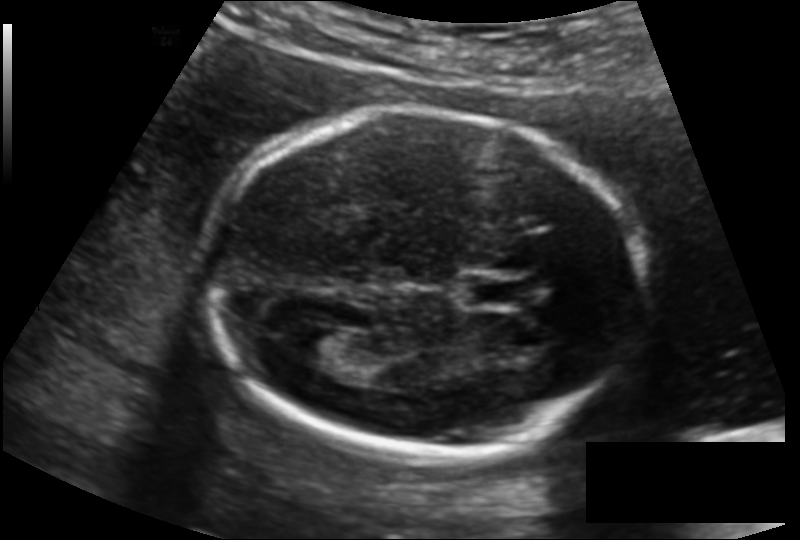
Fetal head ultrasound. Image width: 107.6 mm. Locate the cavum septum pellucidum.

CSP: [467,278,533,307]